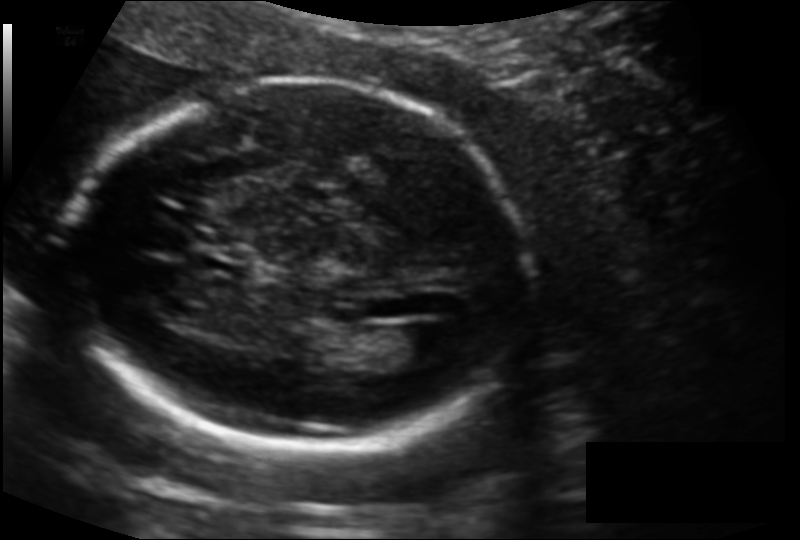
Fetal head ultrasound. Image width: 101.6 mm. Where is the fetal head?

Head bounding box: [67,79,530,448]